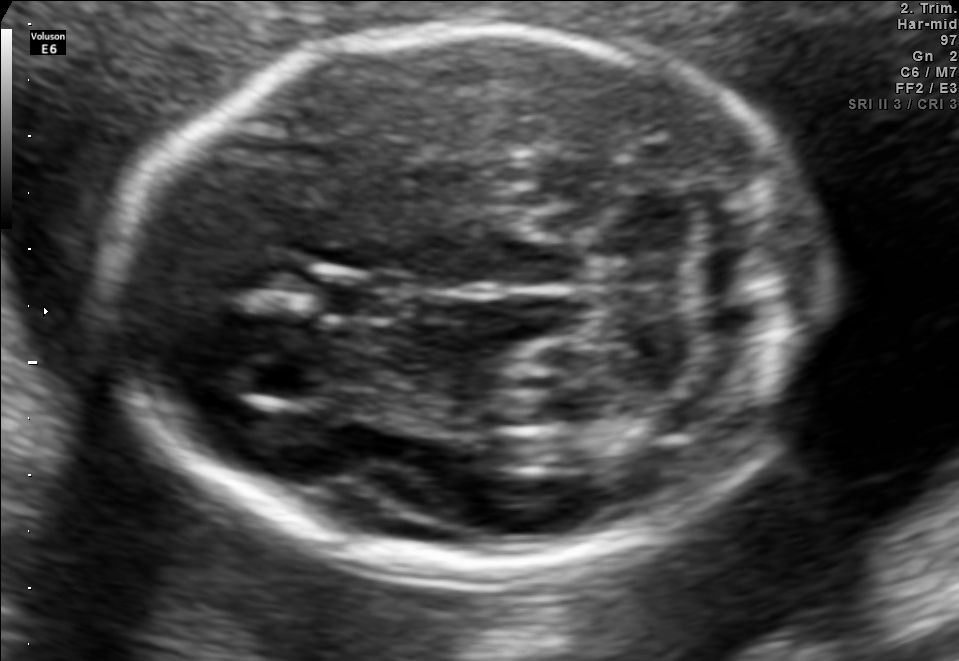
This is a 2D ultrasound frame. Does it show fetal abdomen, fetal brain, fetal femur, fetal thorax, maternal cervix, or other? If it's fetal brain and one of the three standard brain planes (trans-thalamic, trans-cerebellum, trans-ventricular), name which.

Fetal brain (trans-cerebellum plane)